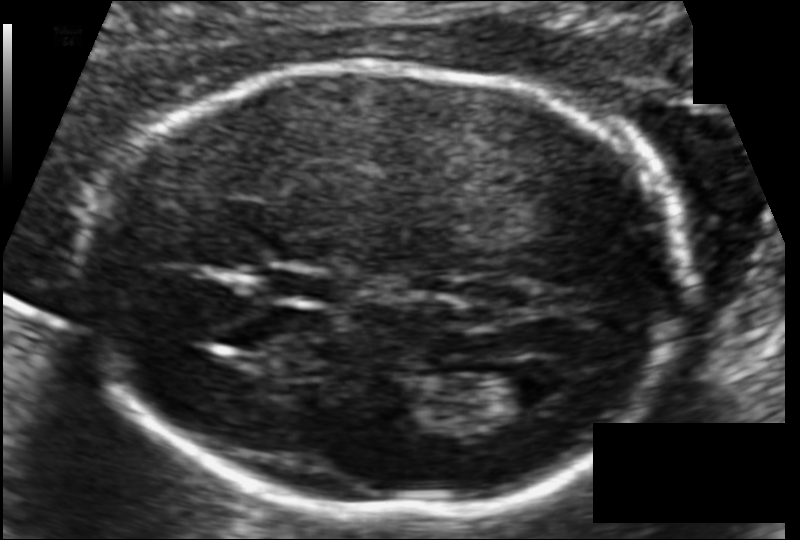
Fetal head ultrasound. Image width: 81.8 mm. Locate the cavum septum pellucidum.

CSP: [259,267,336,303]